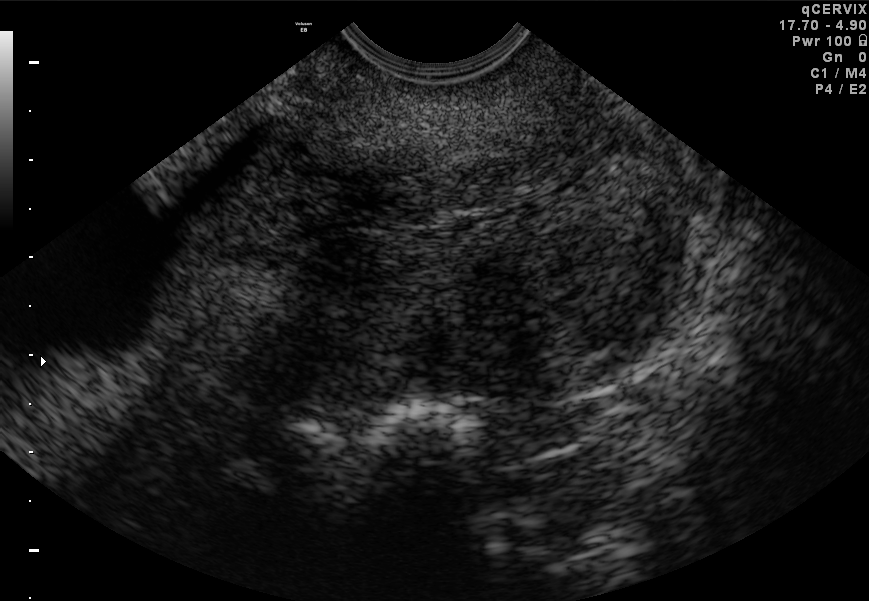
Identify the standard plane in this ultrasound image: fetal abdomen, fetal brain, fetal femur, fetal thorax, maternal cervix, or other. If it's fetal brain and one of the three standard brain planes (trans-thalamic, trans-cerebellum, trans-ventricular), name which.

Maternal cervix